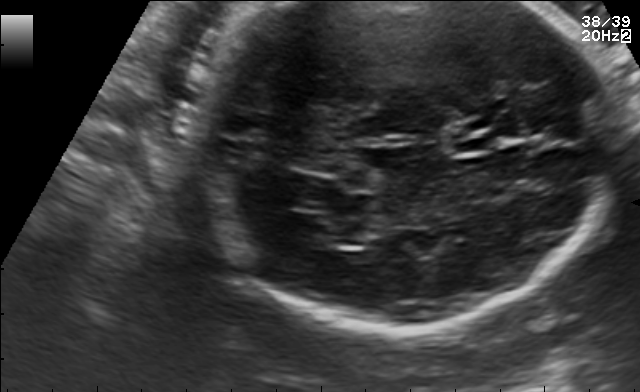
Fetal brain, trans-cerebellum plane. Where is the lateral ventricle?

Lateral ventricle bounding box: [301,215,366,246]